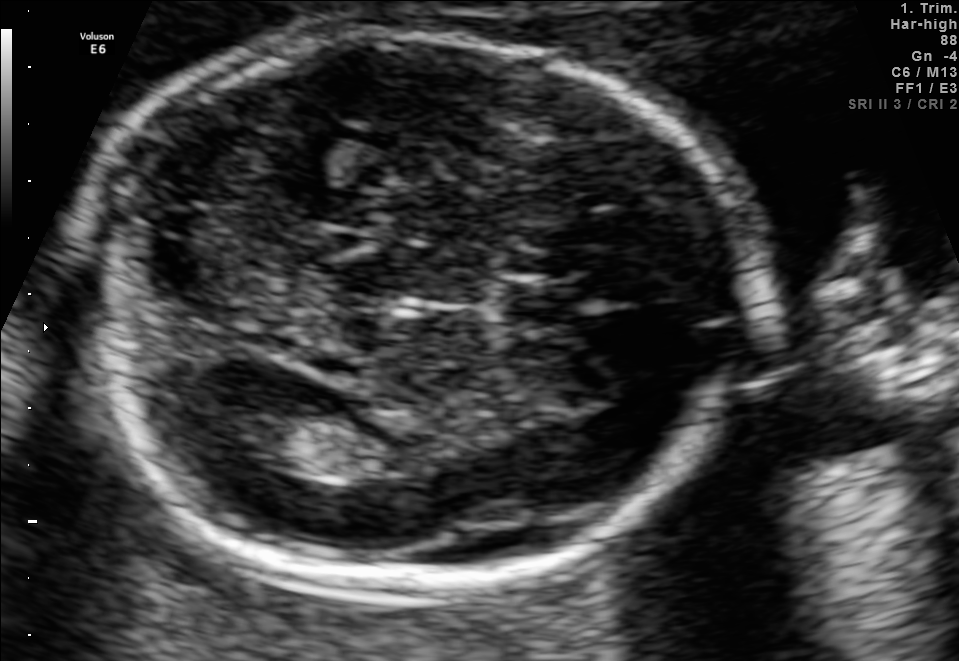
Fetal brain, trans-ventricular plane. Locate the lateral ventricle.

Lateral ventricle: [216,389,324,473]